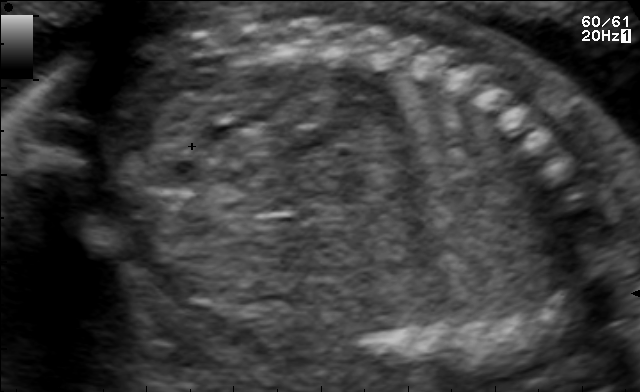
This is a 2D ultrasound frame. Does it show fetal abdomen, fetal brain, fetal femur, fetal thorax, maternal cervix, or other? If it's fetal brain and one of the three standard brain planes (trans-thalamic, trans-cerebellum, trans-ventricular), name which.

Other